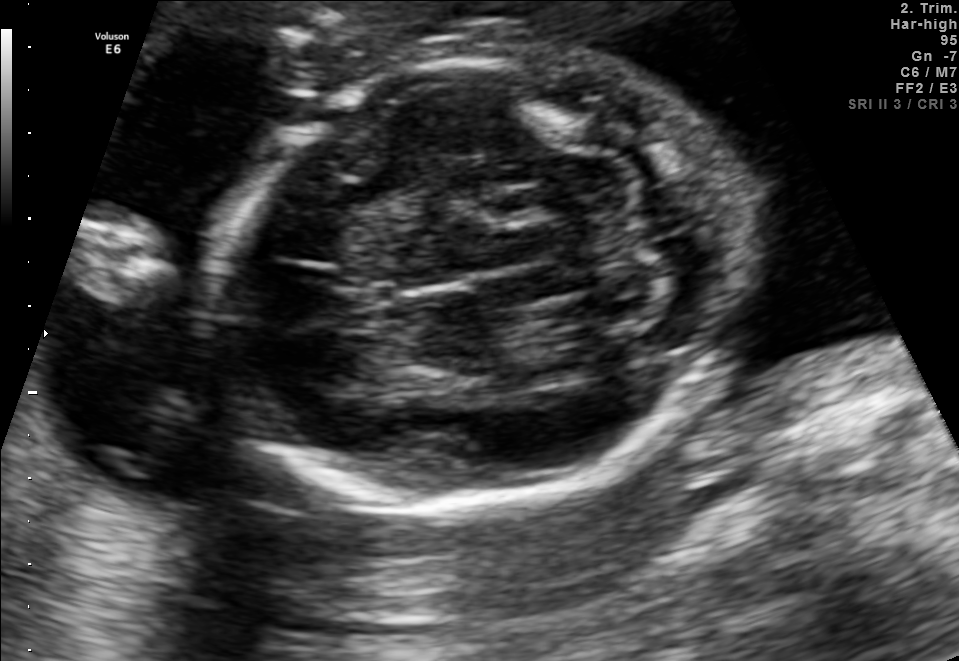
Which standard ultrasound plane is shown: fetal abdomen, fetal brain, fetal femur, fetal thorax, maternal cervix, or other? If it's fetal brain and one of the three standard brain planes (trans-thalamic, trans-cerebellum, trans-ventricular), name which.

Fetal brain (trans-cerebellum plane)